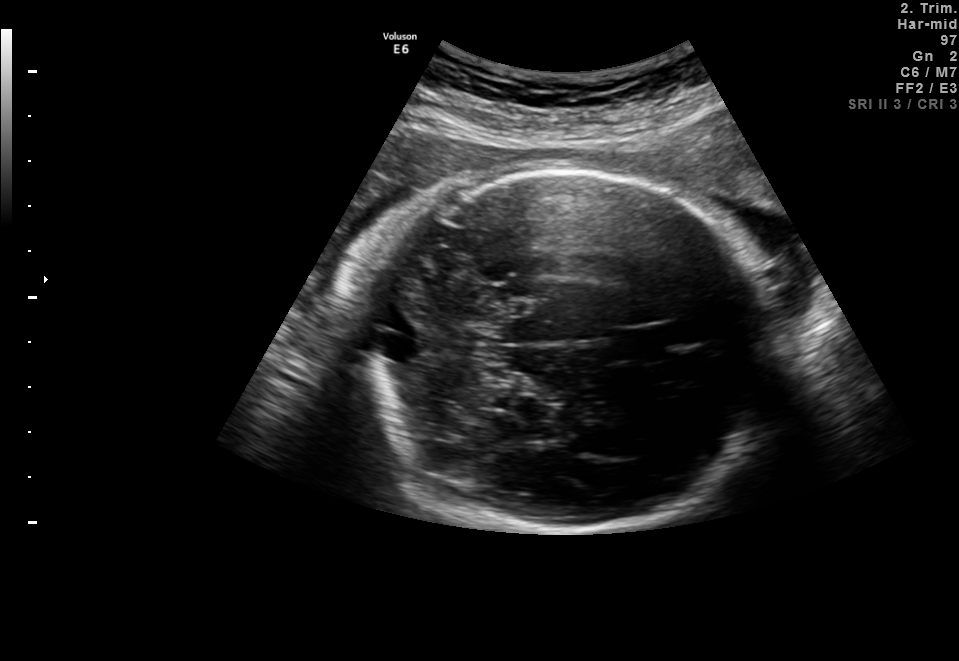
Fetal brain, trans-cerebellum plane. Give [x1,y1,x2,y2] bounding boxes for each visible structure among: fetal head, CSP, LV.

Head: [358,170,775,535]